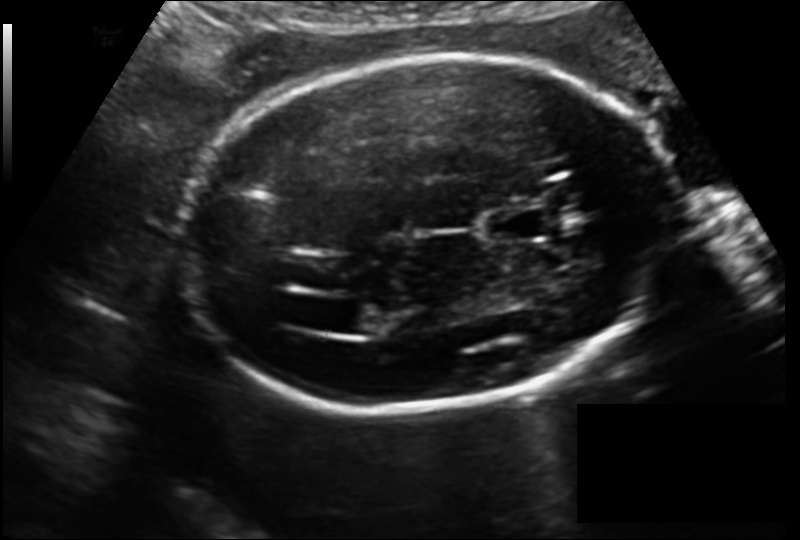
Fetal head ultrasound. Image width: 120.3 mm. Locate the fetal head and, if visible, the cavum septum pellucidum (CSP) and lateral ventricle (LV). Give bounding boxes as [x1,y1,x2,y2].

Head: [177,53,675,410]
CSP: [484,206,547,243]
Lateral ventricle: [329,299,391,335]